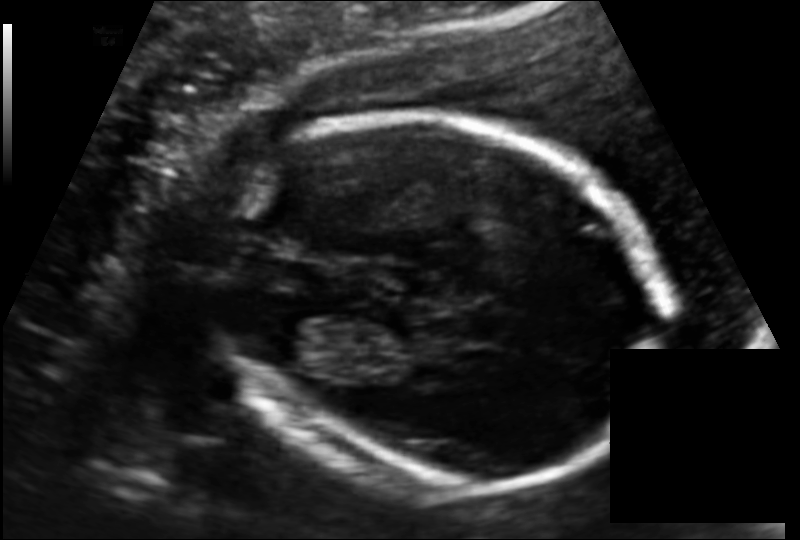
Measure the fetal head circumference shown in this ultrasound image. Image width: 103.9 mm.

Head circumference: 172.3 mm.